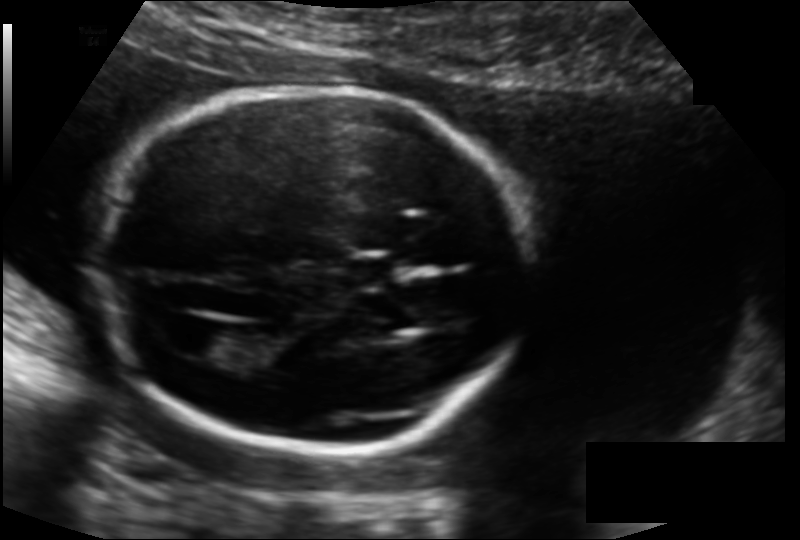
Fetal head ultrasound. Image width: 107.7 mm. Where is the lateral ventricle?

Lateral ventricle bounding box: [170,318,235,364]